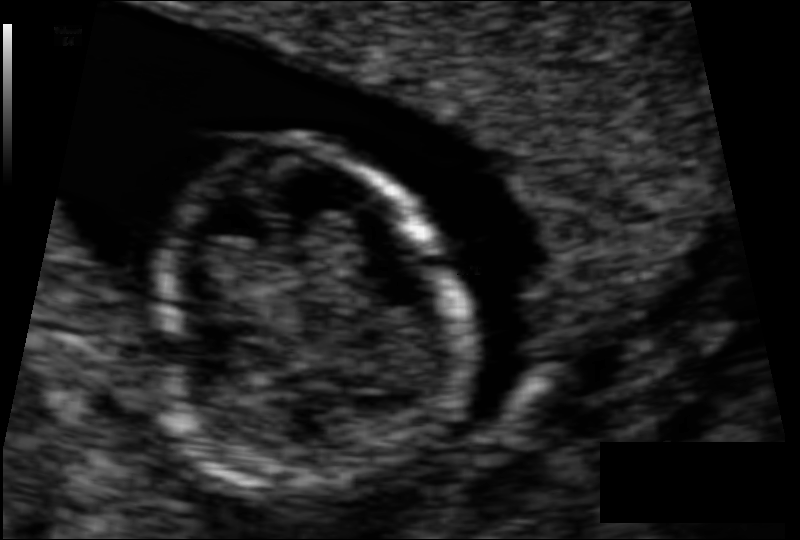
What is the fetal head circumference? Image width is 49.5 mm.

66.3 mm